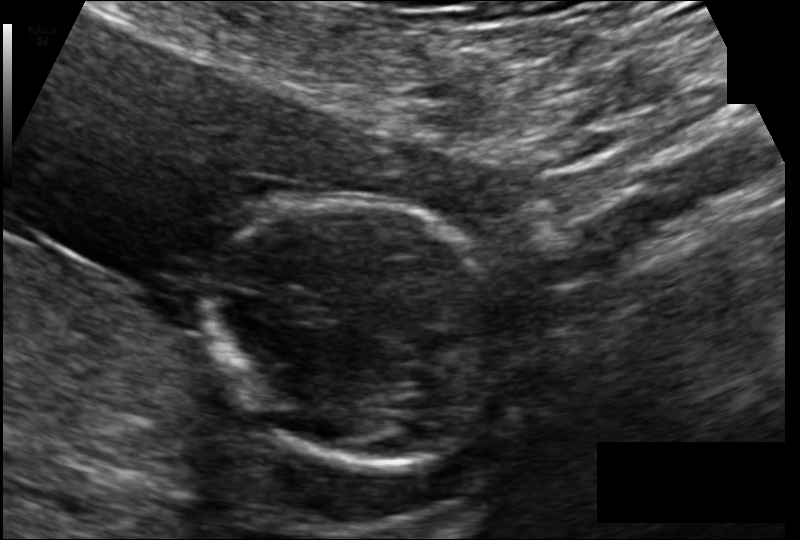
Estimate the fetal head circumference from this 2D ultrasound.

Head circumference: 92.4 mm (image width 81.2 mm).